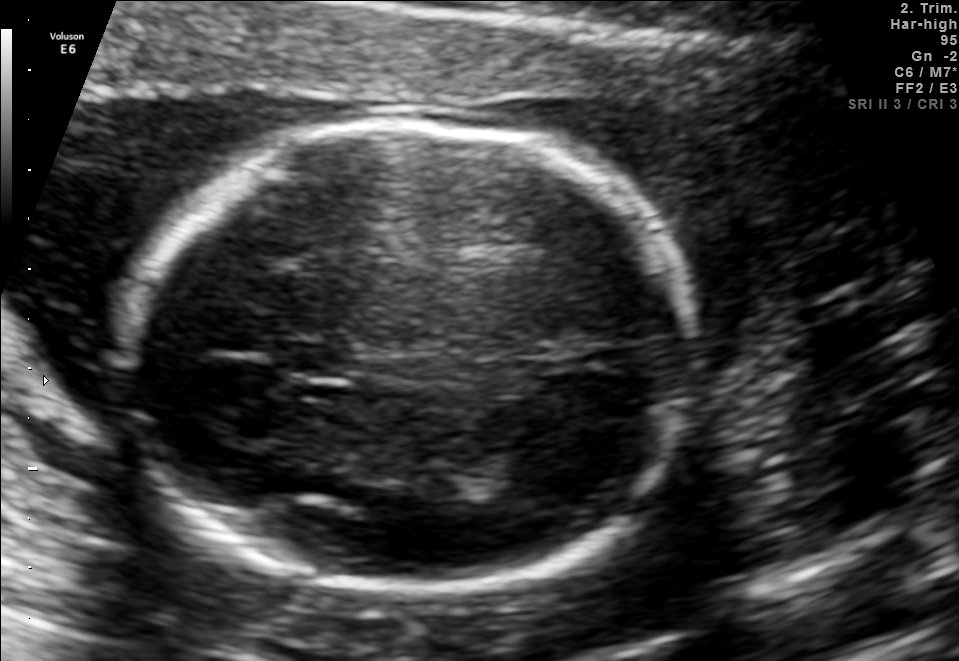
Fetal brain, trans-thalamic plane. Give [x1,y1,x2,y2] bounding boxes for each visible structure among: fetal head, CSP, LV.

Head: [110,121,697,586]
CSP: [274,340,346,377]